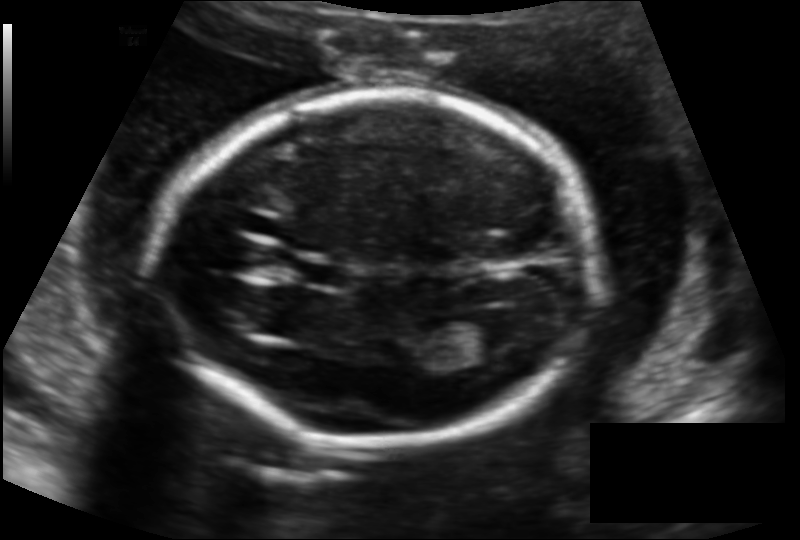
In this fetal head ultrasound, give bounding boxes for the head outline, cavum septum pellucidum (CSP), and lateral ventricle (LV), where visible. Image width: 108.6 mm.

Head: [160,91,595,444]
CSP: [300,258,352,291]
Lateral ventricle: [457,306,528,359]